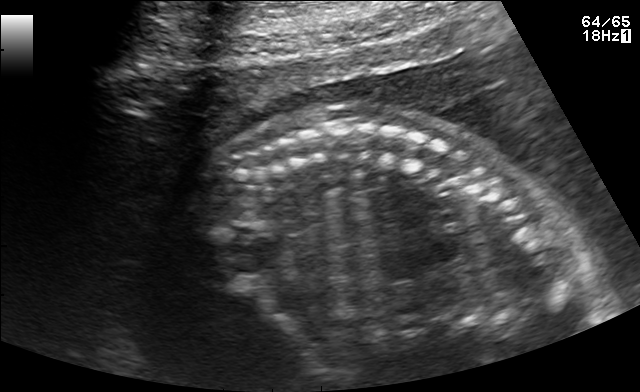
This is a 2D ultrasound frame. Does it show fetal abdomen, fetal brain, fetal femur, fetal thorax, maternal cervix, or other? If it's fetal brain and one of the three standard brain planes (trans-thalamic, trans-cerebellum, trans-ventricular), name which.

Other